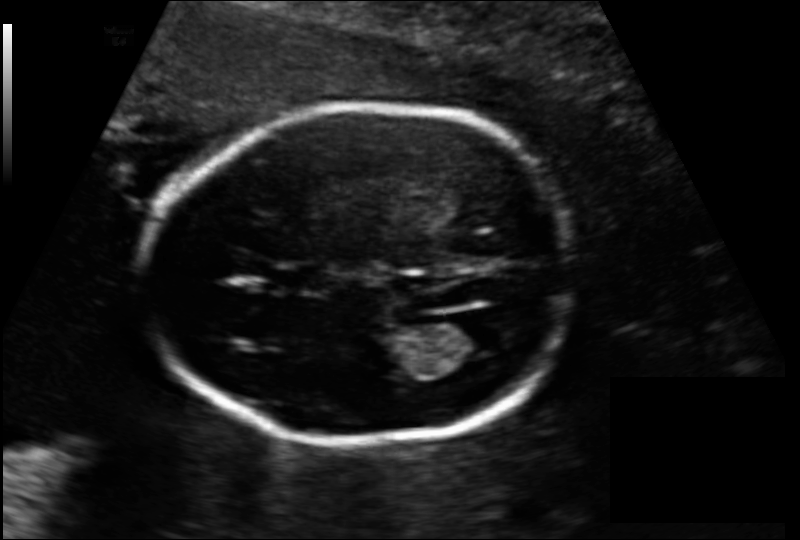
Fetal head ultrasound. Image width: 109.4 mm. Give [x1,y1,x2,y2] bounding boxes for each visible structure among: fetal head, CSP, LV.

Head: [148,105,571,444]
CSP: [267,264,328,291]
Lateral ventricle: [435,304,510,364]